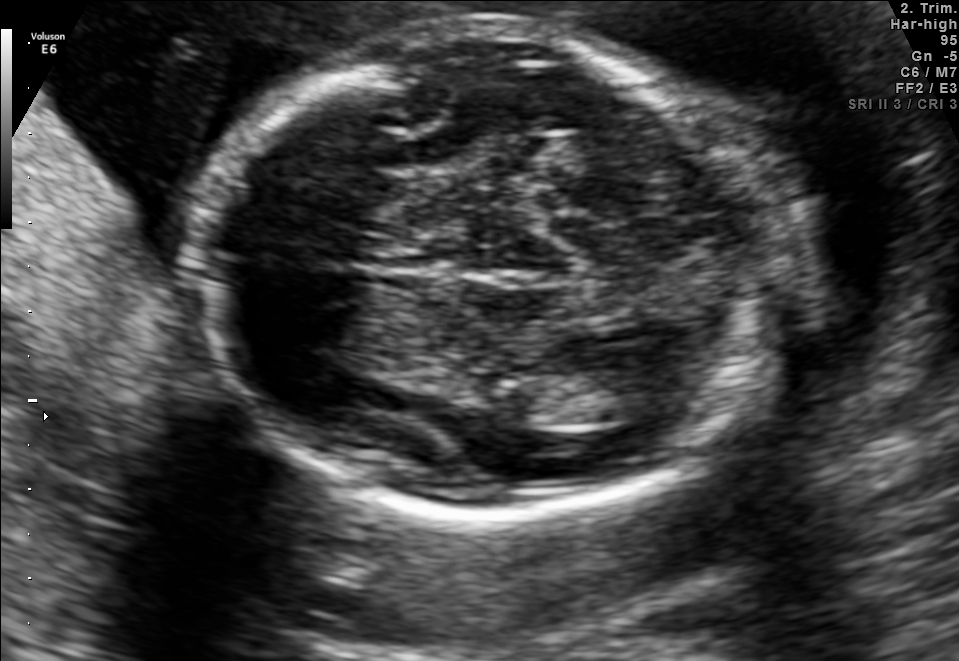
Fetal brain, trans-thalamic plane. Locate the fetal head and, if visible, the cavum septum pellucidum (CSP) and lateral ventricle (LV). Give bounding boxes as [x1,y1,x2,y2].

Head: [198,29,787,512]
Lateral ventricle: [559,363,678,431]